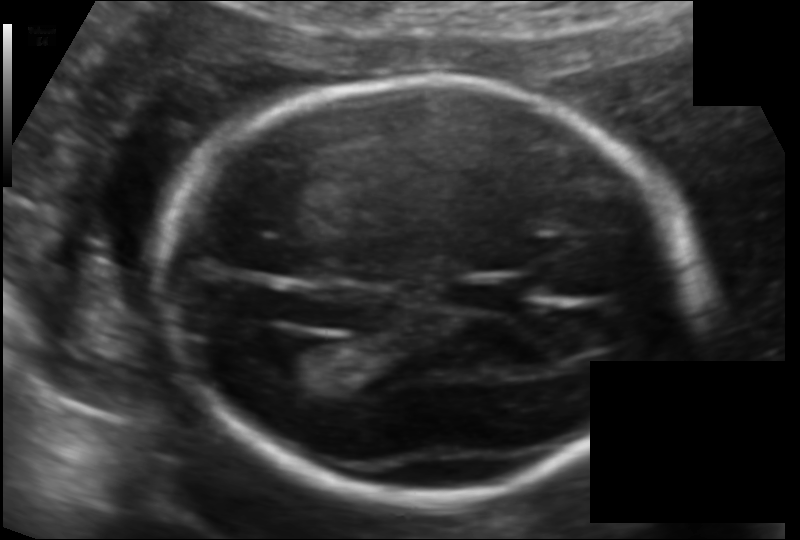
In this fetal head ultrasound, give bounding boxes for the head outline, cavum septum pellucidum (CSP), and lateral ventricle (LV), where visible. Image width: 94.6 mm.

Head: [162,78,697,498]
CSP: [457,280,523,307]
Lateral ventricle: [266,333,333,383]